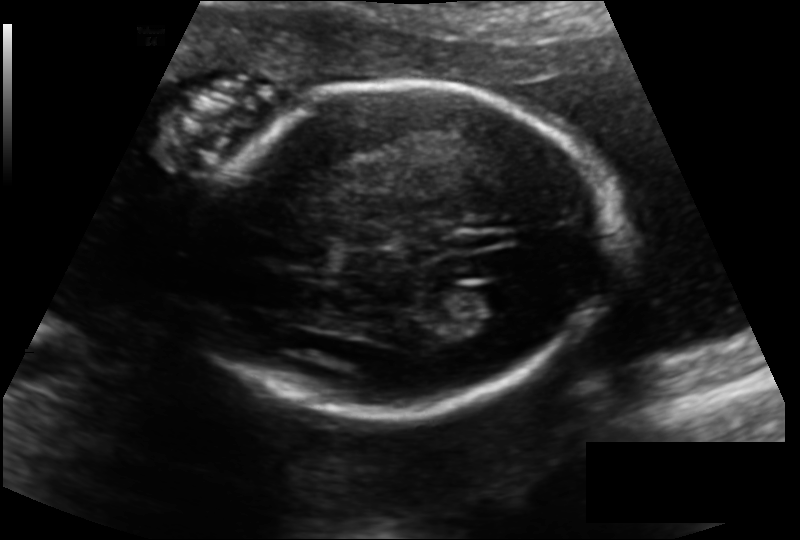
What is the fetal head circumference? Image width is 115.4 mm.

173.8 mm